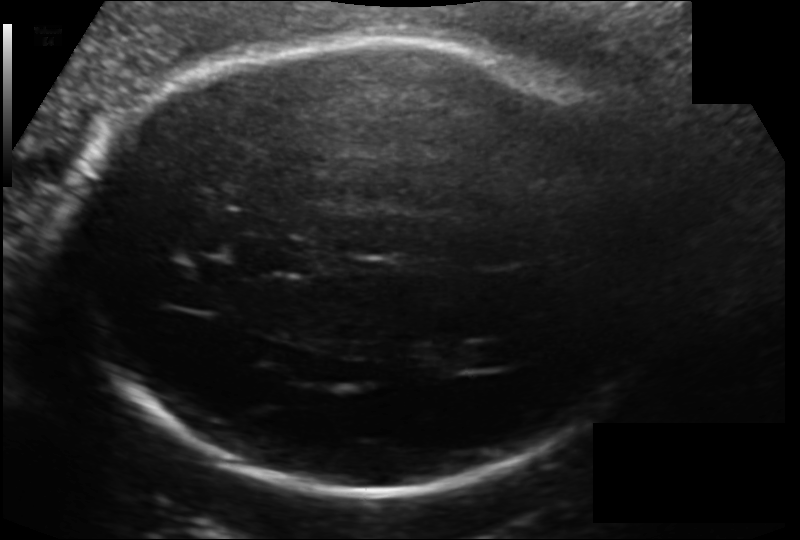
Fetal head ultrasound. Image width: 123.2 mm. Where is the fetal head?

Head bounding box: [72,38,657,493]